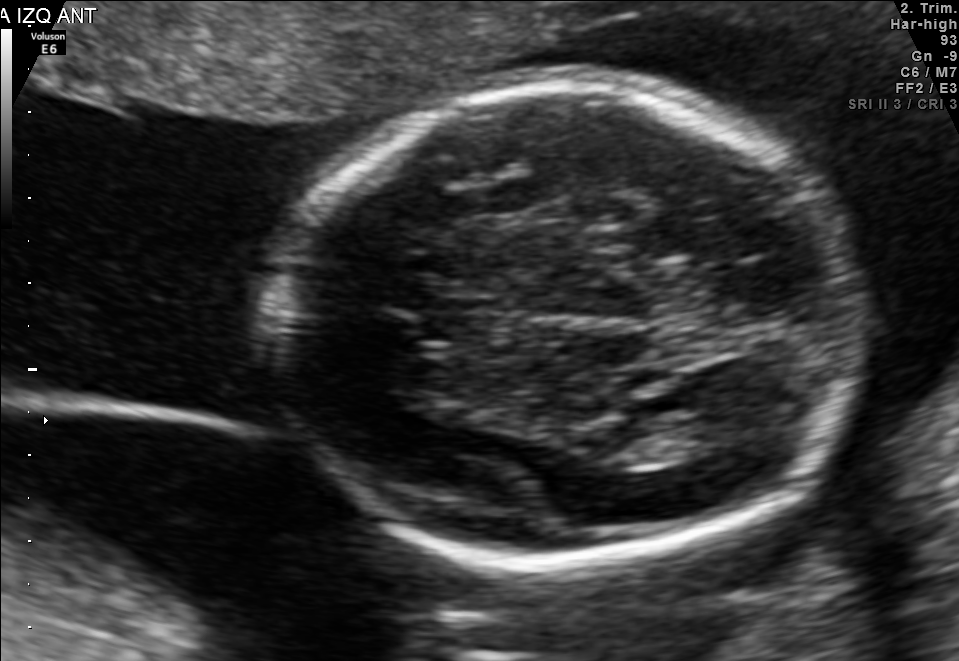
Fetal brain, trans-thalamic plane. Locate the lateral ventricle.

Lateral ventricle: [650,400,756,467]